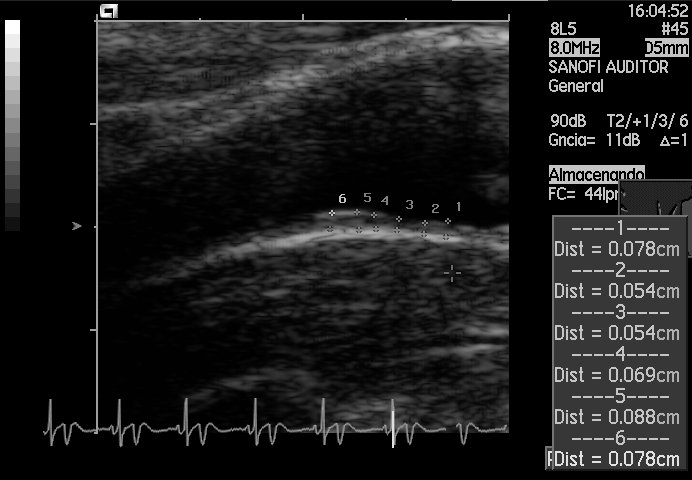
Which standard ultrasound plane is shown: fetal abdomen, fetal brain, fetal femur, fetal thorax, maternal cervix, or other? If it's fetal brain and one of the three standard brain planes (trans-thalamic, trans-cerebellum, trans-ventricular), name which.

Other